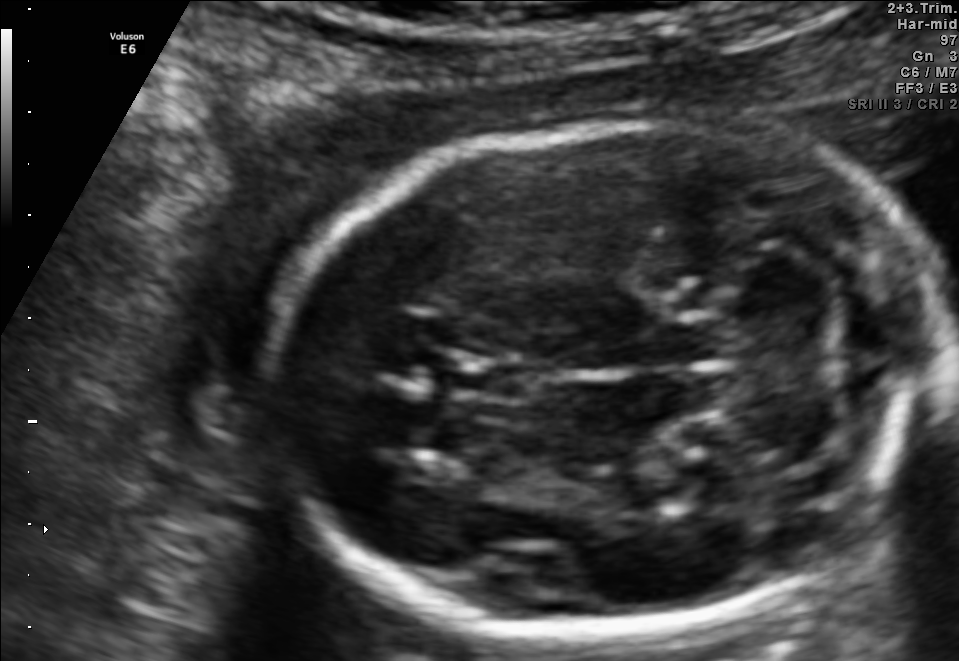
In this fetal brain, trans-cerebellum plane, give the bounding box of the cavum septum pellucidum.

[449,358,543,400]